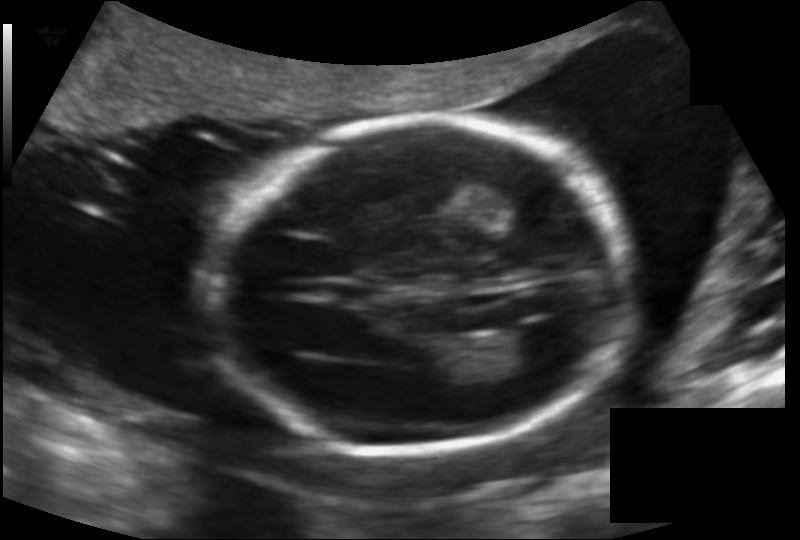
In this fetal head ultrasound, give bounding boxes for the head outline, cavum septum pellucidum (CSP), and lateral ventricle (LV), where visible. Image width: 113.7 mm.

Head: [204,119,634,449]
Lateral ventricle: [496,318,569,376]